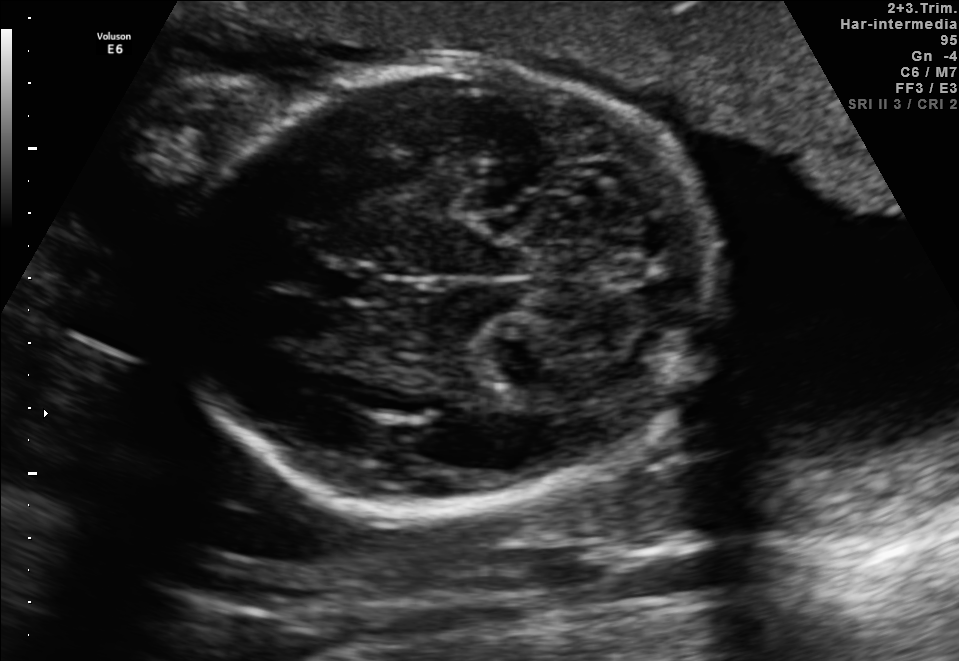
Fetal brain, trans-cerebellum plane. Locate the fetal head.

Head: [176,67,721,508]